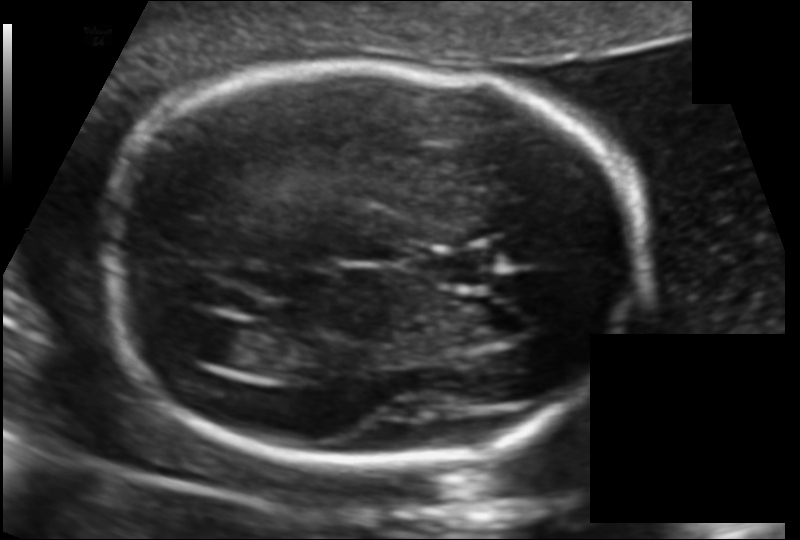
Fetal head ultrasound. Image width: 93.9 mm. Locate the fetal head.

Head: [97,65,645,461]